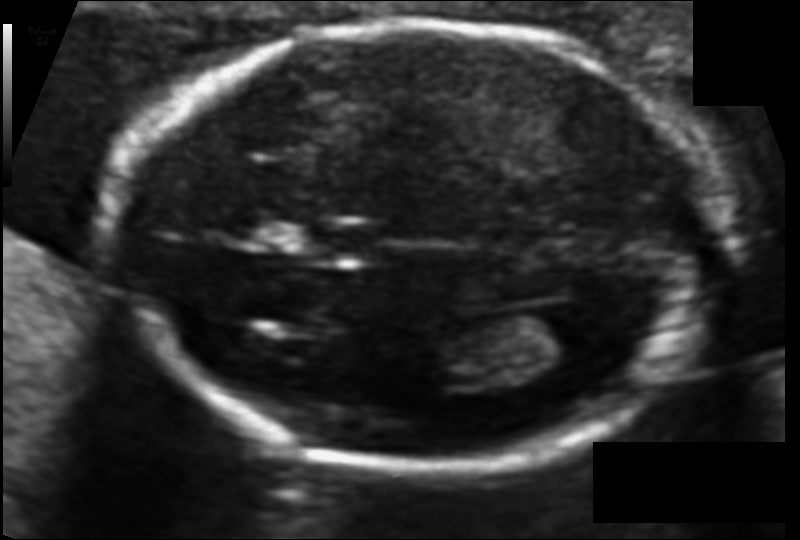
Fetal head ultrasound. Image width: 75.0 mm. Locate the fetal head.

Head: [124,23,717,466]